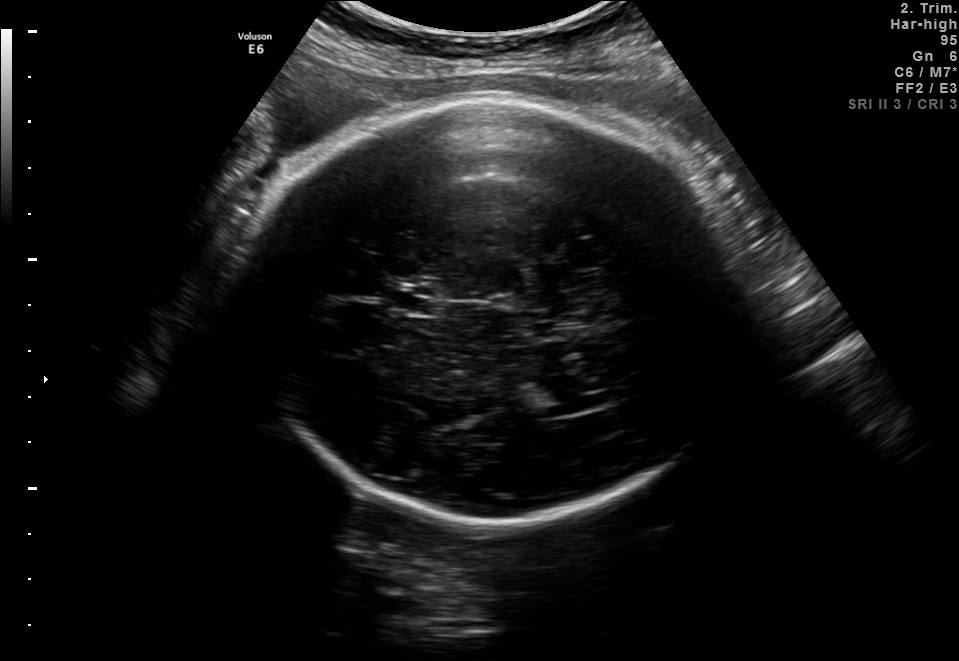
In this fetal brain, trans-ventricular plane, give the bounding box of the fetal head.

[234,91,751,526]